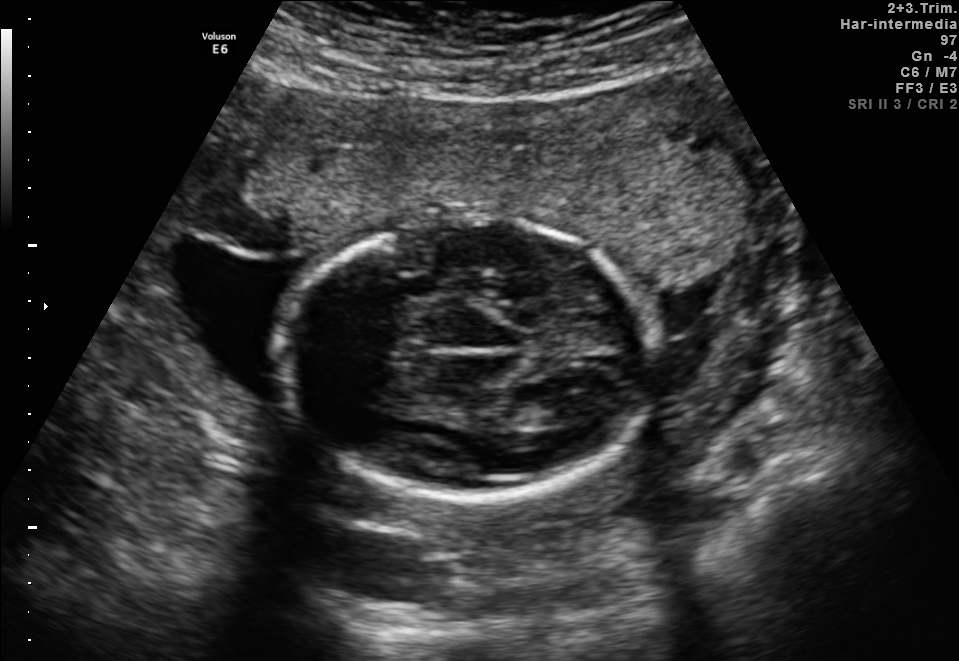
Fetal brain, trans-thalamic plane. Where is the fetal head?

Head bounding box: [274,216,657,499]